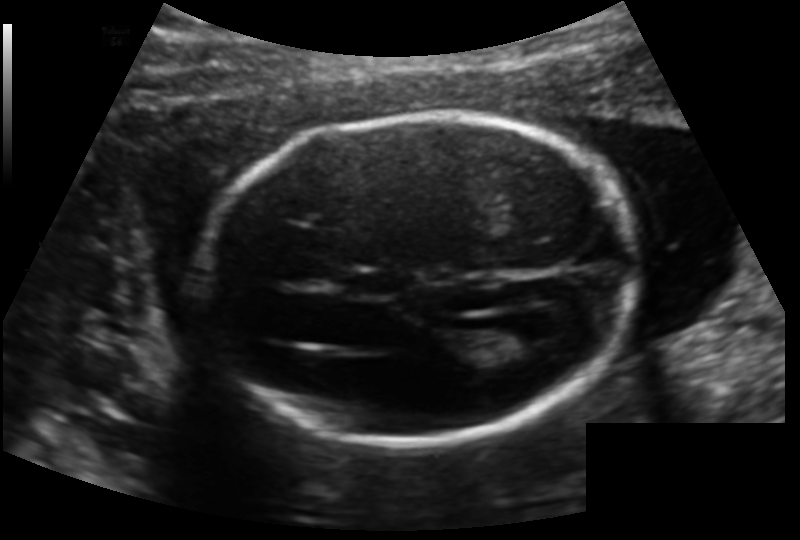
In this fetal head ultrasound, give the bounding box of the cavum septum pellucidum. Image width: 112.1 mm.

[348,270,401,297]